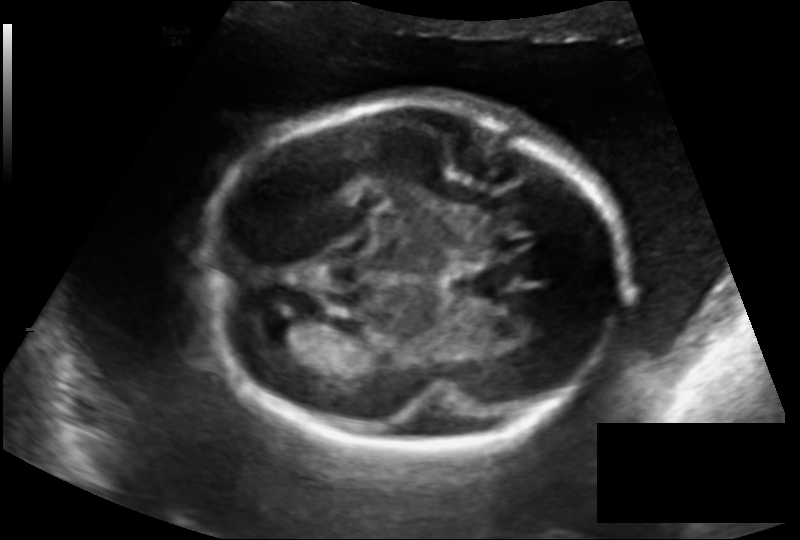
Fetal head ultrasound. Image width: 129.7 mm. Where is the lateral ventricle?

Lateral ventricle bounding box: [246,302,302,351]